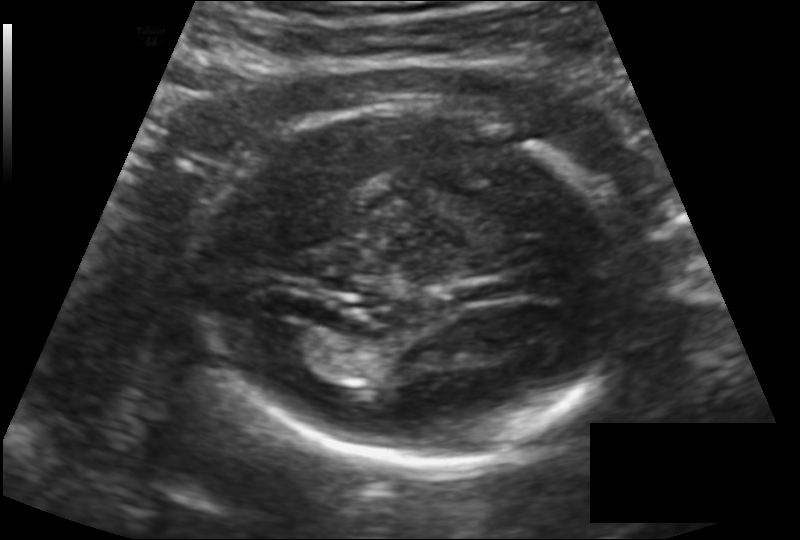
In this fetal head ultrasound, give the bounding box of the lateral ventricle. Image width: 113.7 mm.

[257,322,327,369]